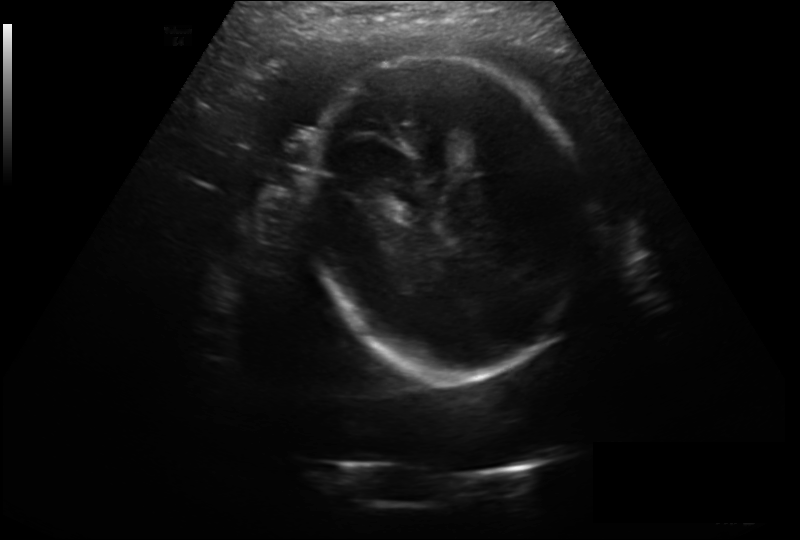
Fetal head ultrasound. Image width: 197.0 mm. Locate the fetal head and, if visible, the cavum septum pellucidum (CSP) and lateral ventricle (LV). Give bounding boxes as [x1,y1,x2,y2].

Head: [308,58,589,379]